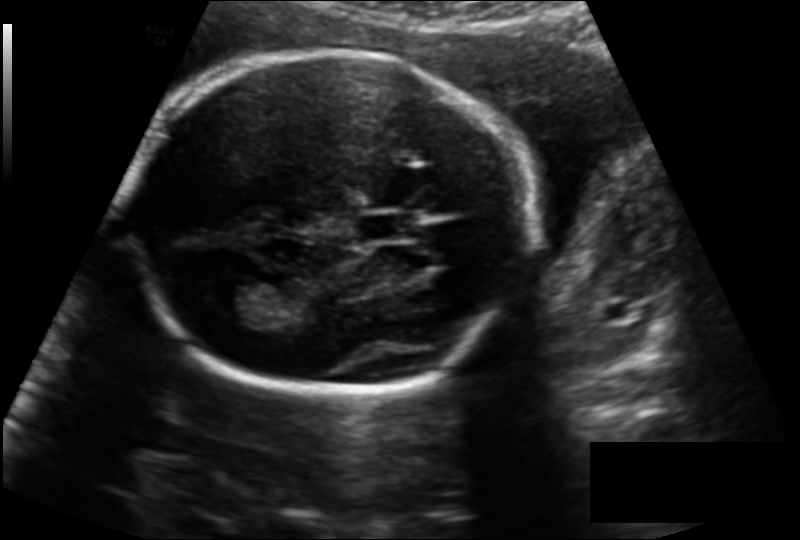
Fetal head ultrasound. Image width: 122.1 mm. Locate the fetal head.

Head: [128,51,529,395]